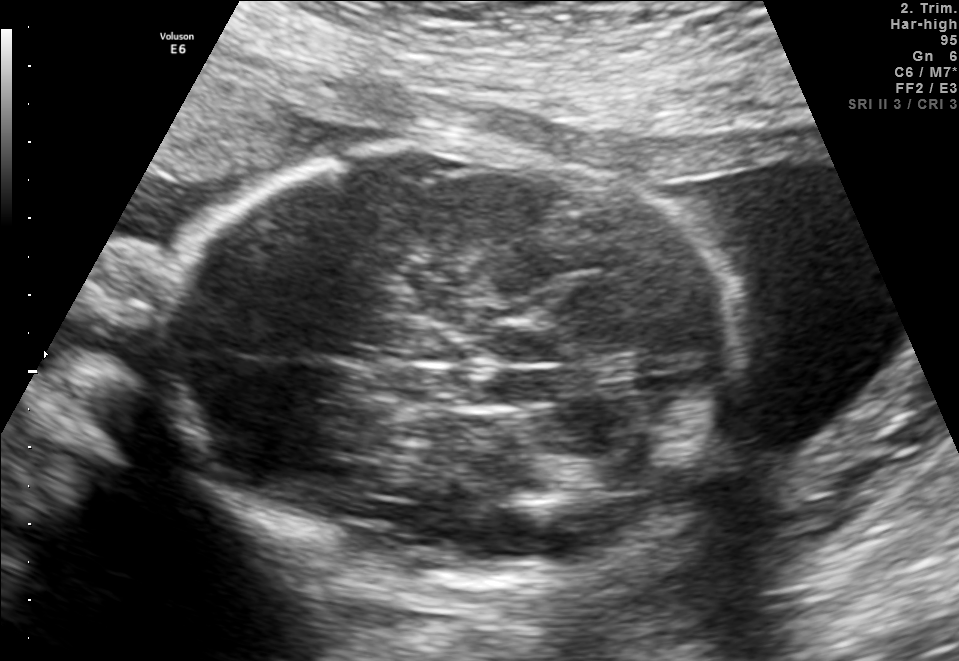
Which standard ultrasound plane is shown: fetal abdomen, fetal brain, fetal femur, fetal thorax, maternal cervix, or other? If it's fetal brain and one of the three standard brain planes (trans-thalamic, trans-cerebellum, trans-ventricular), name which.

Fetal brain (trans-thalamic plane)